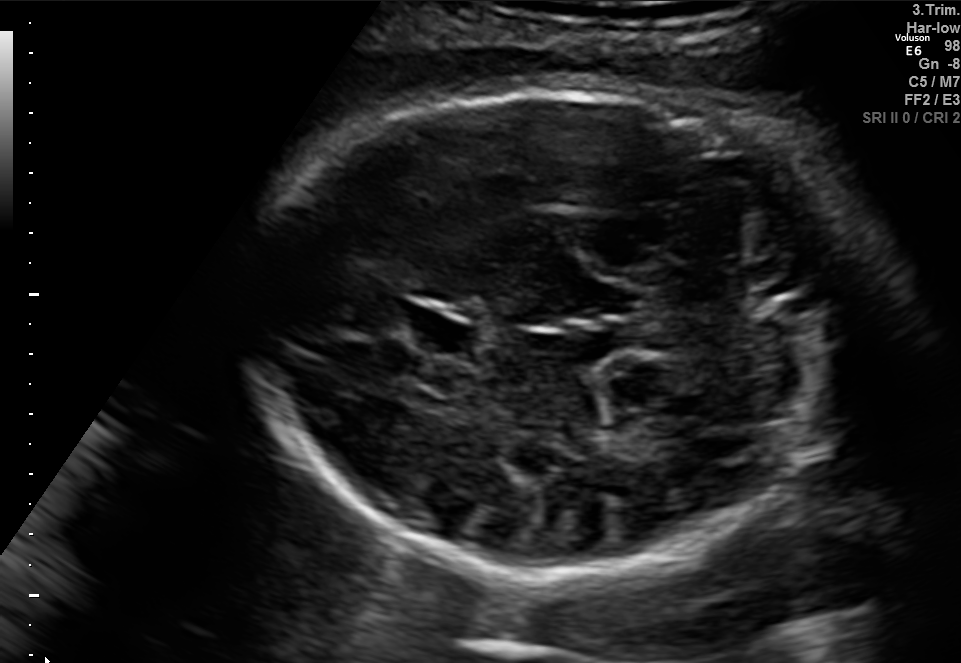
Fetal brain, trans-cerebellum plane. Where is the cavum septum pellucidum?

CSP bounding box: [391,296,480,364]